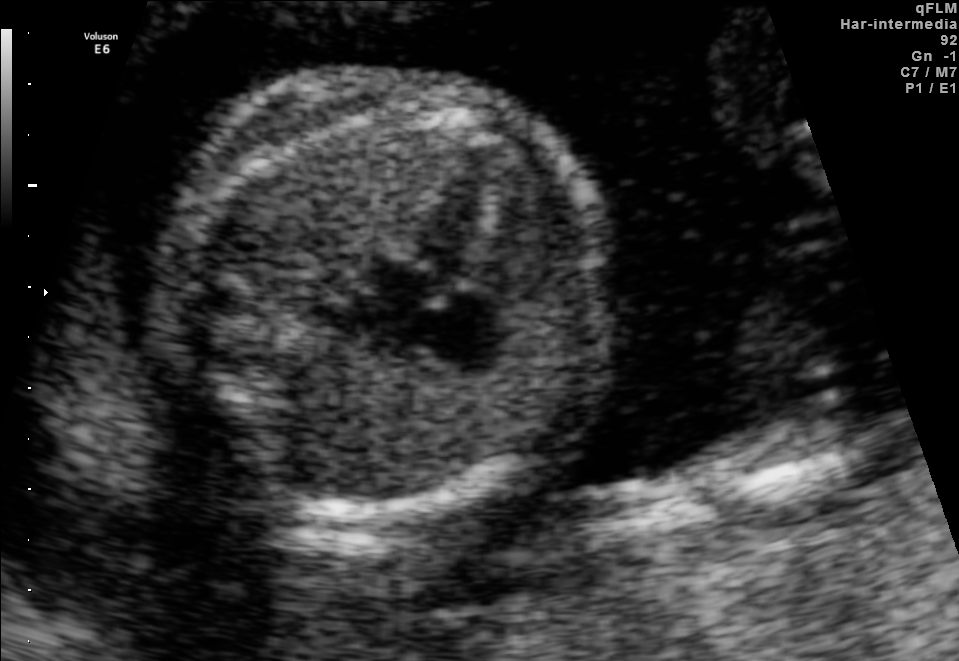
Classify this ultrasound image as one of these — fetal abdomen, fetal brain, fetal femur, fetal thorax, maternal cervix, or other. If it's fetal brain and one of the three standard brain planes (trans-thalamic, trans-cerebellum, trans-ventricular), name which.

Fetal thorax